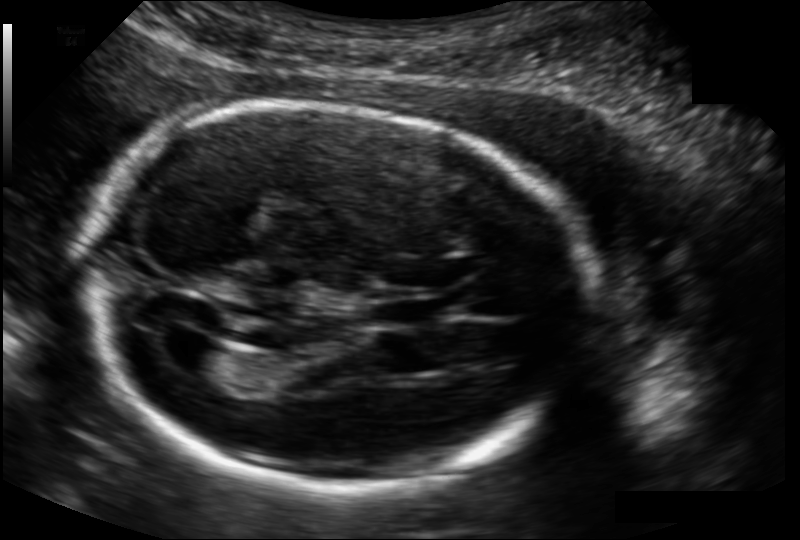
Estimate the fetal head circumference from this 2D ultrasound. Image width: 107.6 mm.

Head circumference: 192.3 mm.